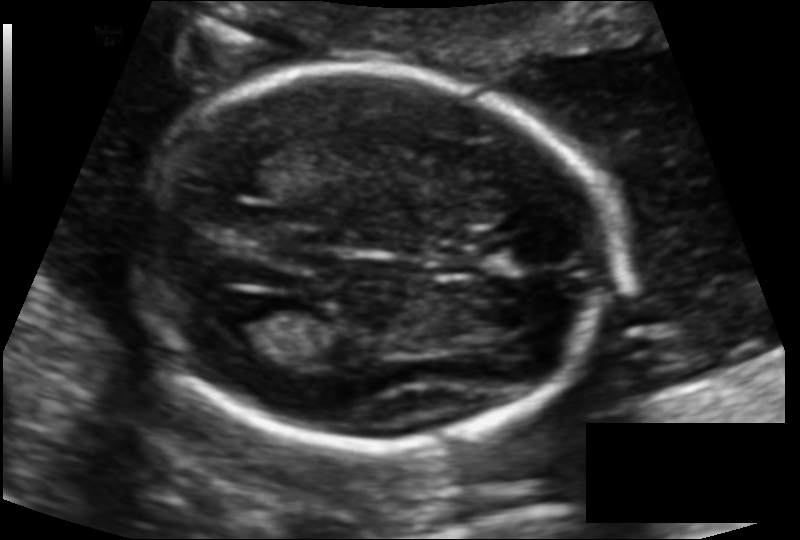
Fetal head ultrasound. Image width: 93.4 mm. Locate the fetal head.

Head: [131,65,612,446]